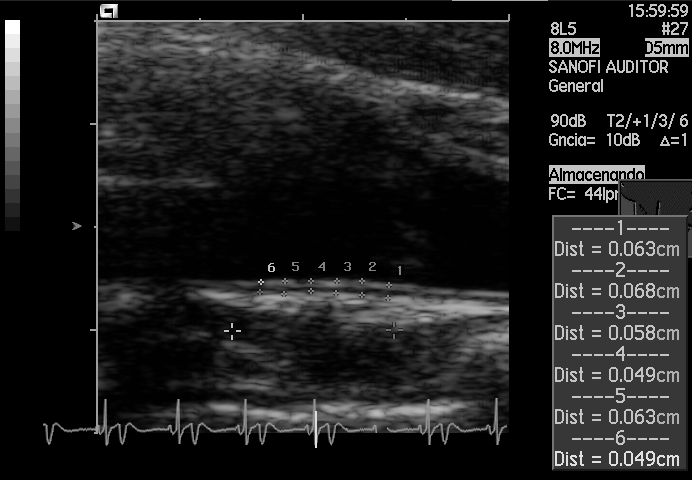
Classify this ultrasound image as one of these — fetal abdomen, fetal brain, fetal femur, fetal thorax, maternal cervix, or other. If it's fetal brain and one of the three standard brain planes (trans-thalamic, trans-cerebellum, trans-ventricular), name which.

Other